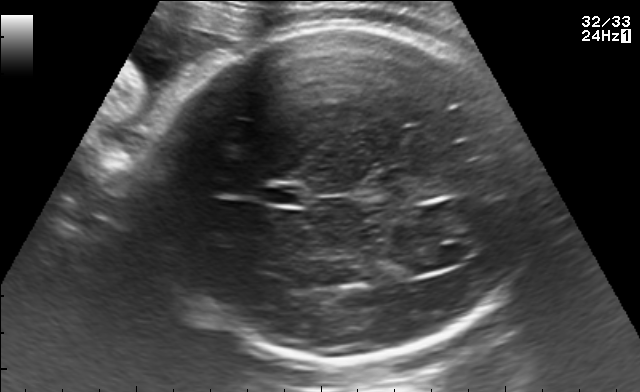
Fetal brain, trans-ventricular plane. Locate the fetal head.

Head: [143,21,537,370]